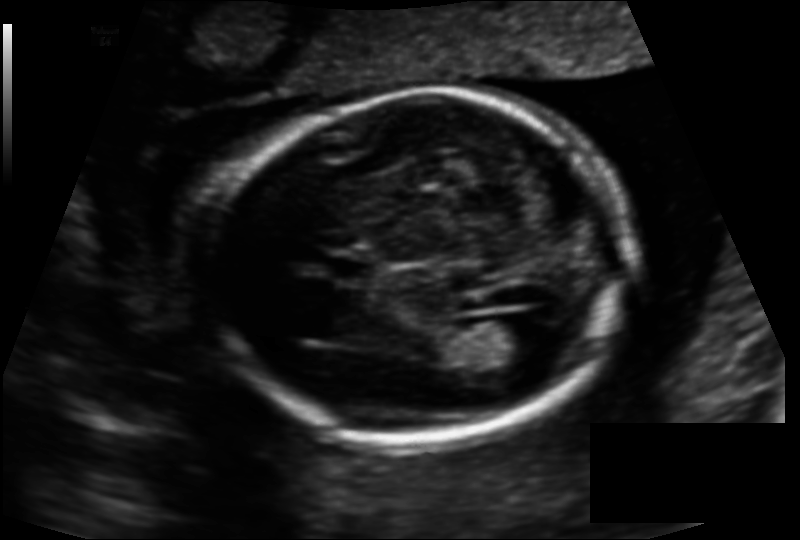
Fetal head ultrasound. Image width: 107.3 mm. Give [x1,y1,x2,y2] bounding boxes for each visible structure among: fetal head, CSP, LV.

Head: [205,93,628,444]
CSP: [329,257,374,282]
Lateral ventricle: [491,306,559,363]